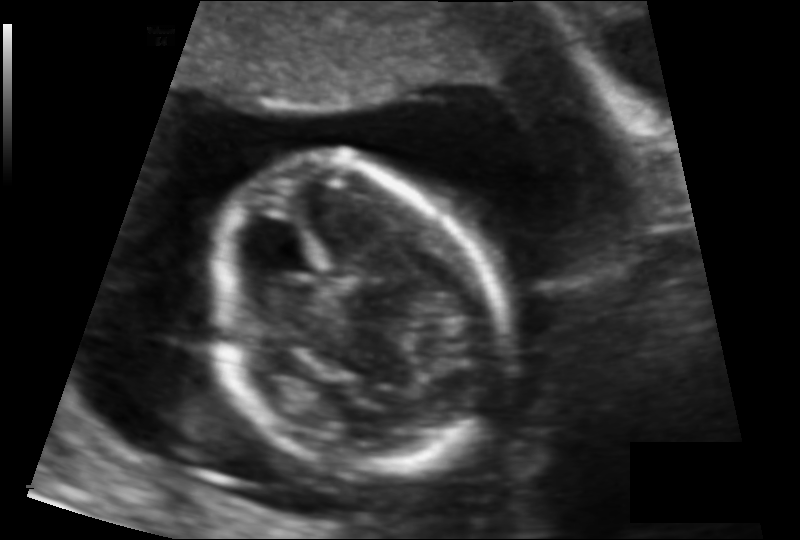
What is the fetal head circumference? Image width is 82.6 mm.

100.1 mm